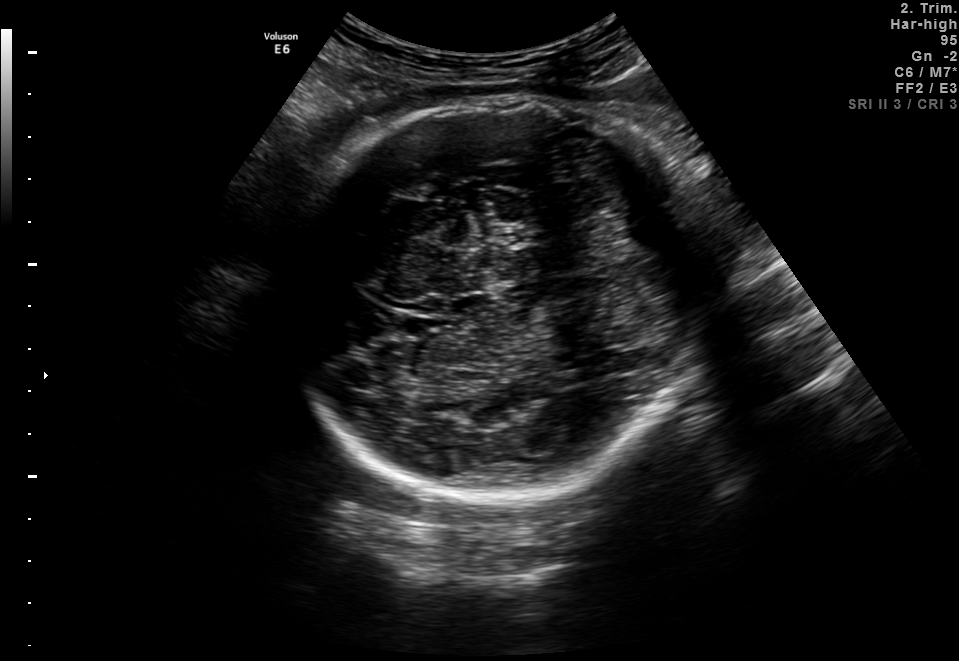
Fetal brain, trans-thalamic plane. Locate the fetal head and, if visible, the cavum septum pellucidum (CSP) and lateral ventricle (LV). Give bounding boxes as [x1,y1,x2,y2].

Head: [281,99,706,496]